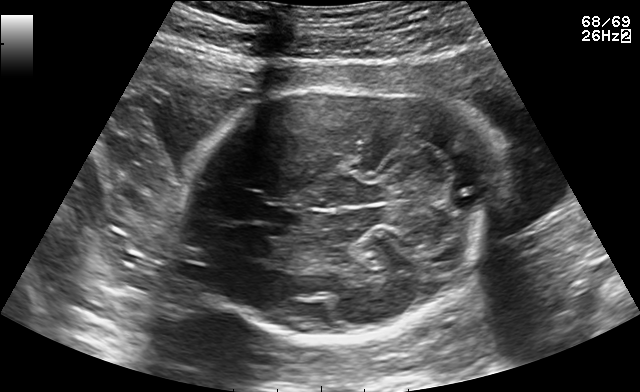
Fetal brain, trans-cerebellum plane. Locate the fetal head.

Head: [177,78,507,337]